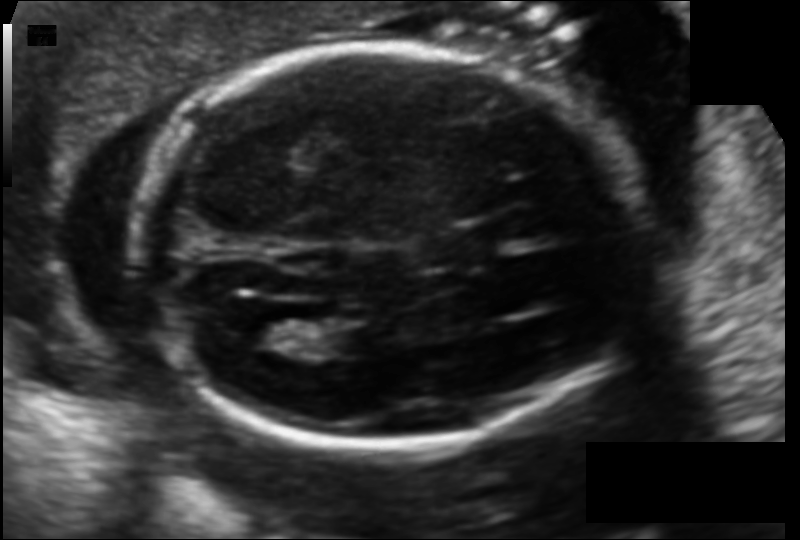
What is the fetal head circumference? Image width is 96.5 mm.

175.1 mm